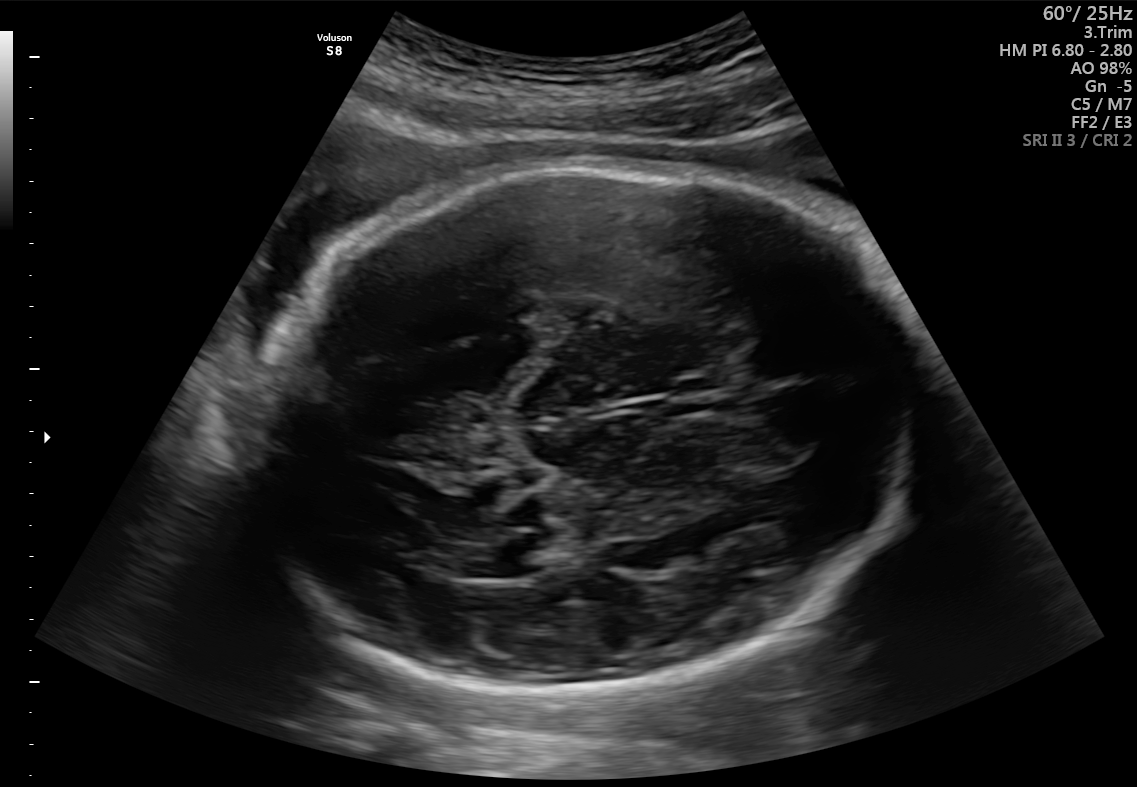
Fetal brain, trans-ventricular plane. Locate the fetal head and, if visible, the cavum septum pellucidum (CSP) and lateral ventricle (LV). Give bounding boxes as [x1,y1,x2,y2].

Head: [241,155,922,701]